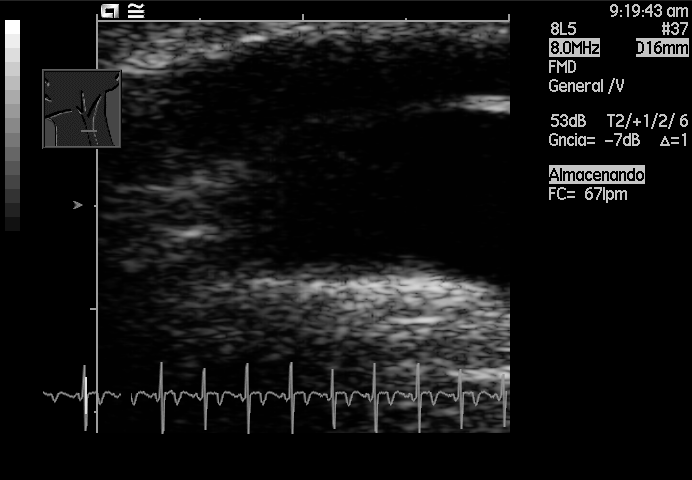
Which standard ultrasound plane is shown: fetal abdomen, fetal brain, fetal femur, fetal thorax, maternal cervix, or other? If it's fetal brain and one of the three standard brain planes (trans-thalamic, trans-cerebellum, trans-ventricular), name which.

Other